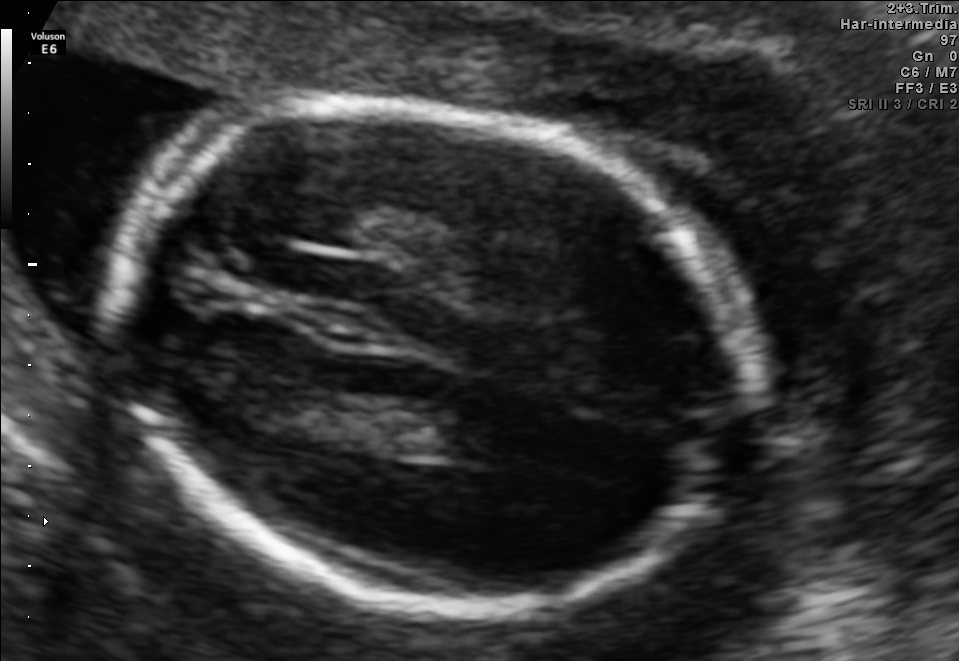
Fetal brain, trans-thalamic plane. Locate the fetal head and, if visible, the cavum septum pellucidum (CSP) and lateral ventricle (LV). Give bounding boxes as [x1,y1,x2,y2].

Head: [102,100,743,615]